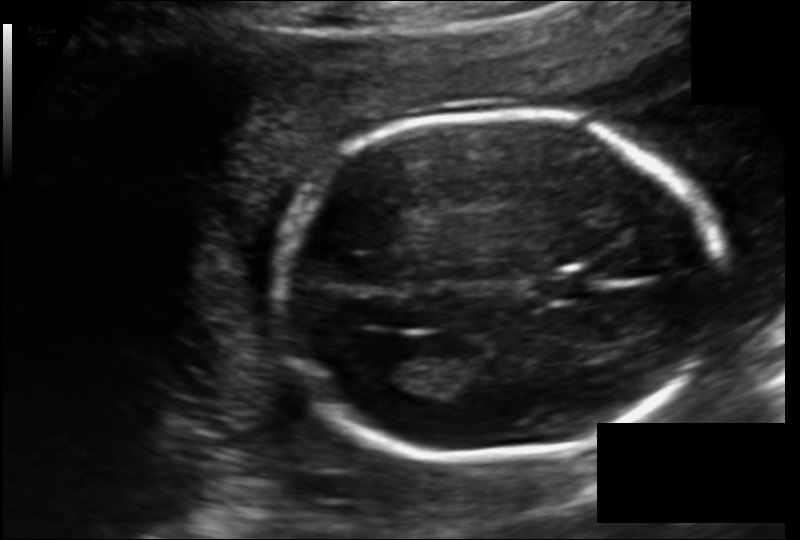
Estimate the fetal head circumference from this 2D ultrasound. Image width: 107.8 mm.

Head circumference: 172.0 mm.